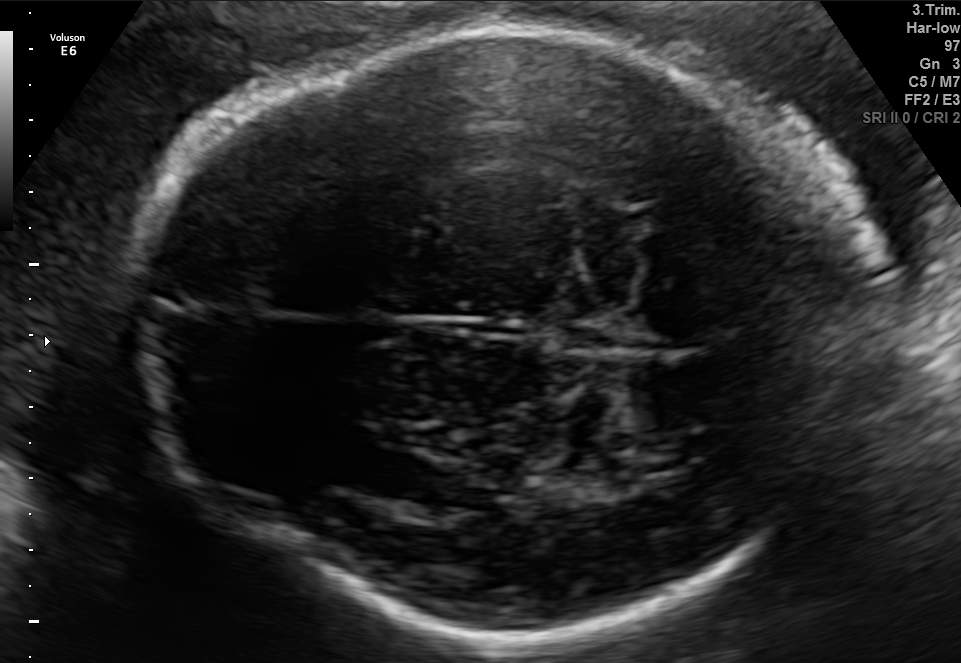
Fetal brain, trans-ventricular plane. Give [x1,y1,x2,y2] bounding boxes for each visible structure among: fetal head, CSP, LV.

Head: [136,32,883,641]